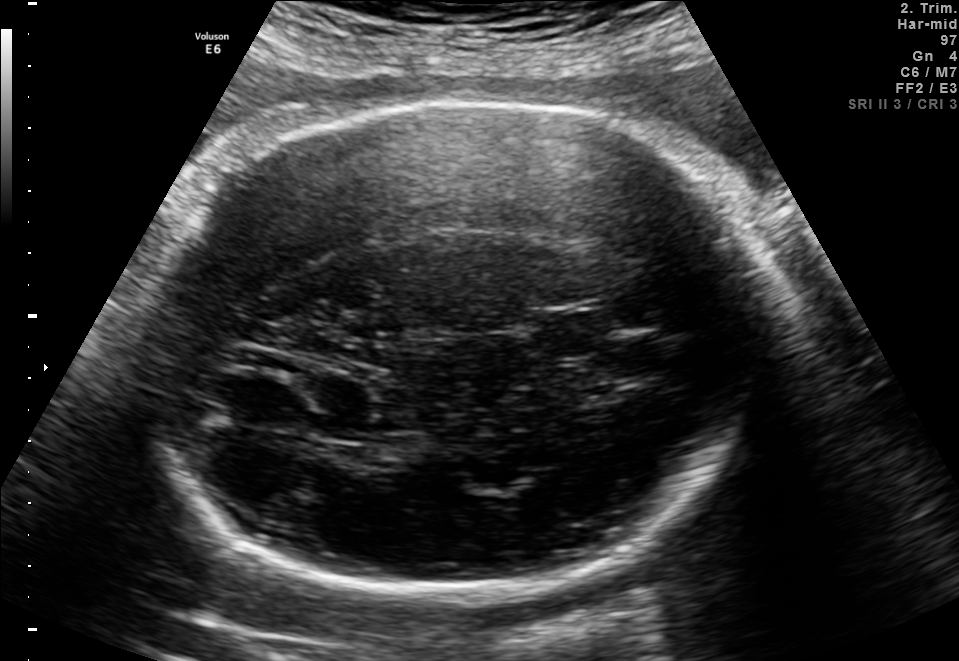
In this fetal brain, trans-thalamic plane, give the bounding box of the cavum septum pellucidum.

[533,309,610,359]